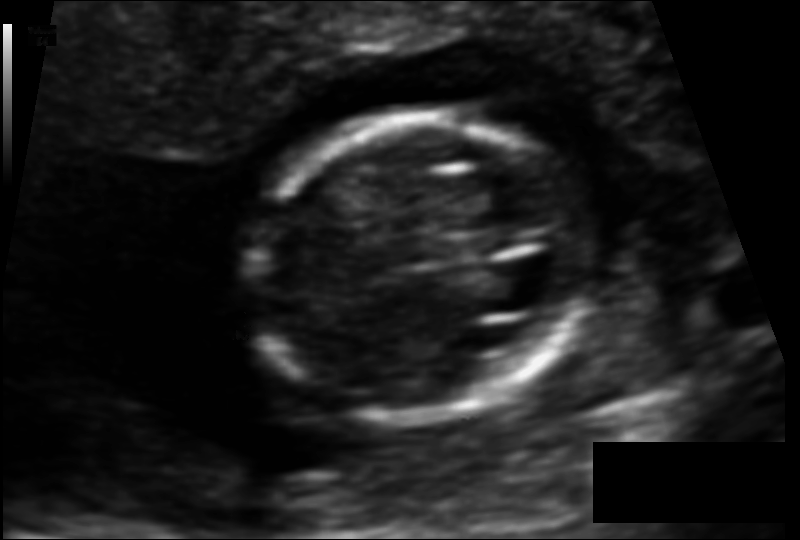
Fetal head ultrasound. Image width: 73.5 mm. Give [x1,y1,x2,y2] bounding boxes for each visible structure among: fetal head, CSP, LV.

Head: [244,114,592,422]